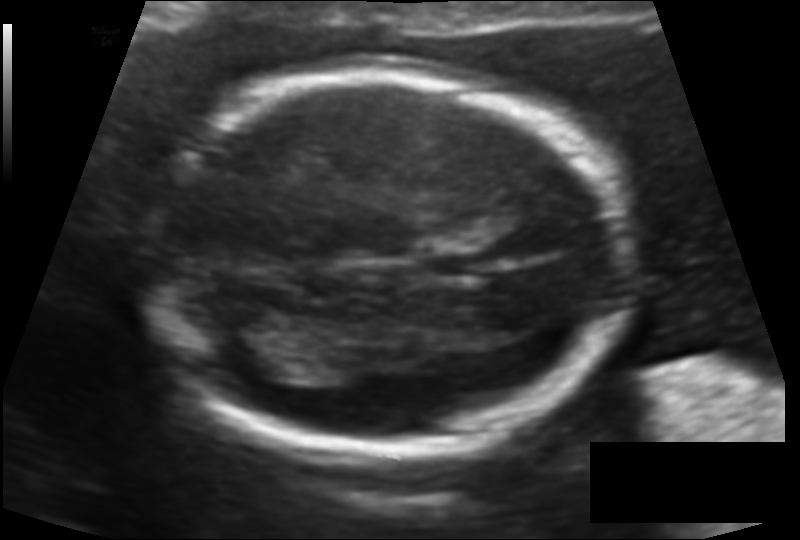
Measure the fetal head circumference shown in this ultrasound image. Image width: 92.6 mm.

Head circumference: 159.5 mm.